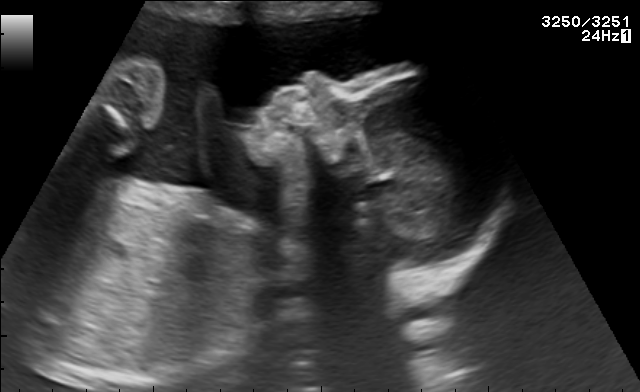
Which standard ultrasound plane is shown: fetal abdomen, fetal brain, fetal femur, fetal thorax, maternal cervix, or other? If it's fetal brain and one of the three standard brain planes (trans-thalamic, trans-cerebellum, trans-ventricular), name which.

Other